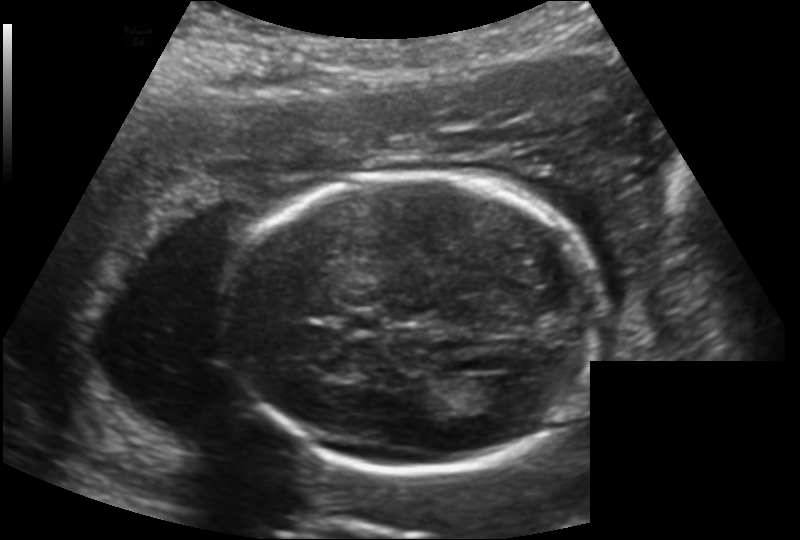
Fetal head ultrasound. Image width: 135.0 mm. Locate the cavum septum pellucidum.

CSP: [341,311,383,333]